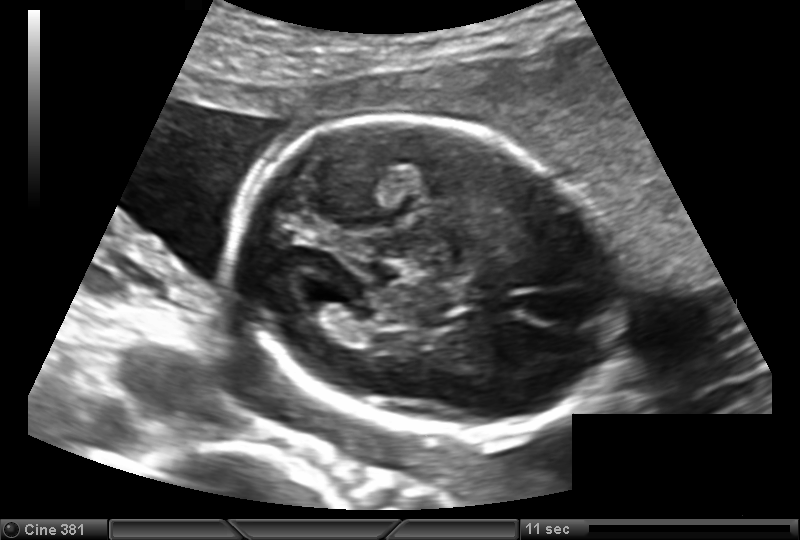
In this fetal head ultrasound, give the bounding box of the fetal head. Image width: 111.0 mm.

[234,119,620,439]